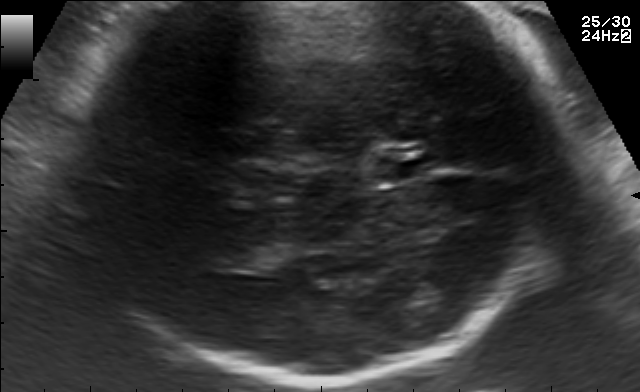
Fetal brain, trans-thalamic plane. Give [x1,y1,x2,y2] bounding boxes for each visible structure among: CSP, LV.

CSP: [372,149,436,188]